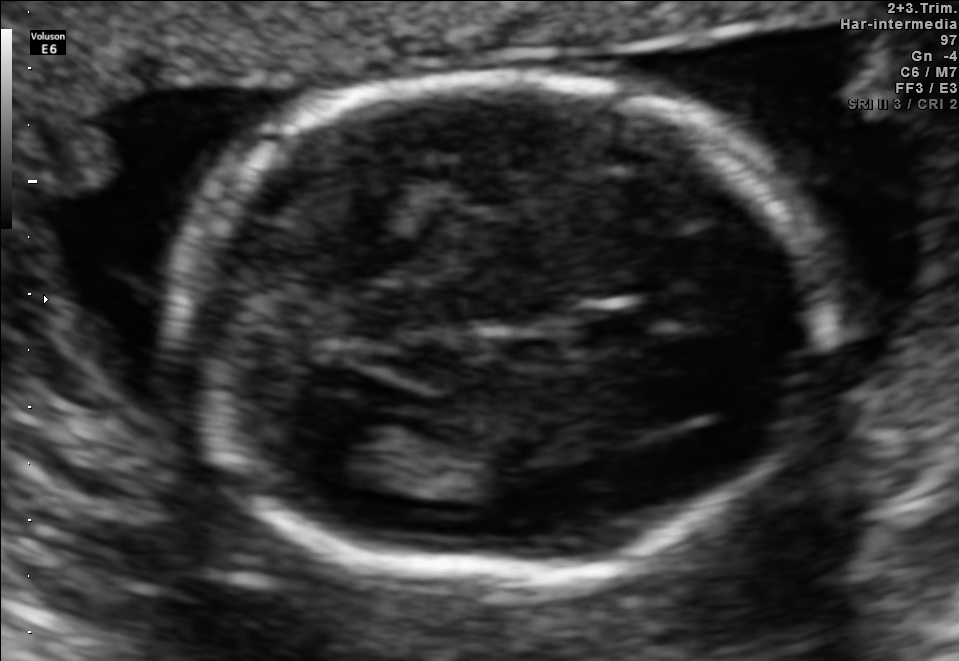
In this fetal brain, trans-thalamic plane, give bounding boxes for the head outline, cavum septum pellucidum (CSP), and lateral ventricle (LV), where visible.

Head: [171,74,838,577]
CSP: [573,303,662,355]
Lateral ventricle: [316,405,436,494]